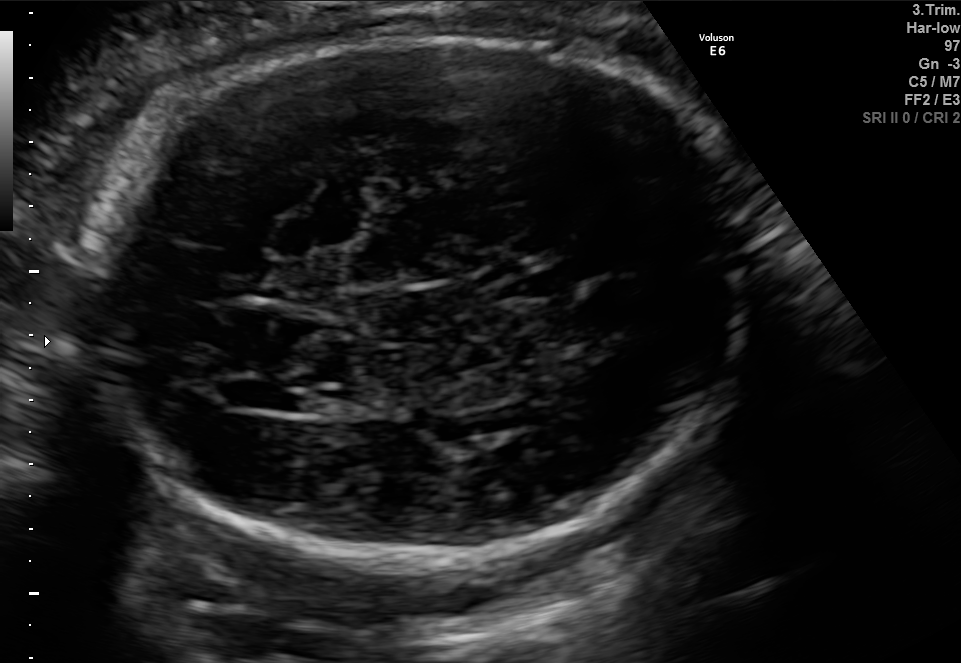
This is a 2D ultrasound frame. Does it show fetal abdomen, fetal brain, fetal femur, fetal thorax, maternal cervix, or other? If it's fetal brain and one of the three standard brain planes (trans-thalamic, trans-cerebellum, trans-ventricular), name which.

Fetal brain (trans-ventricular plane)